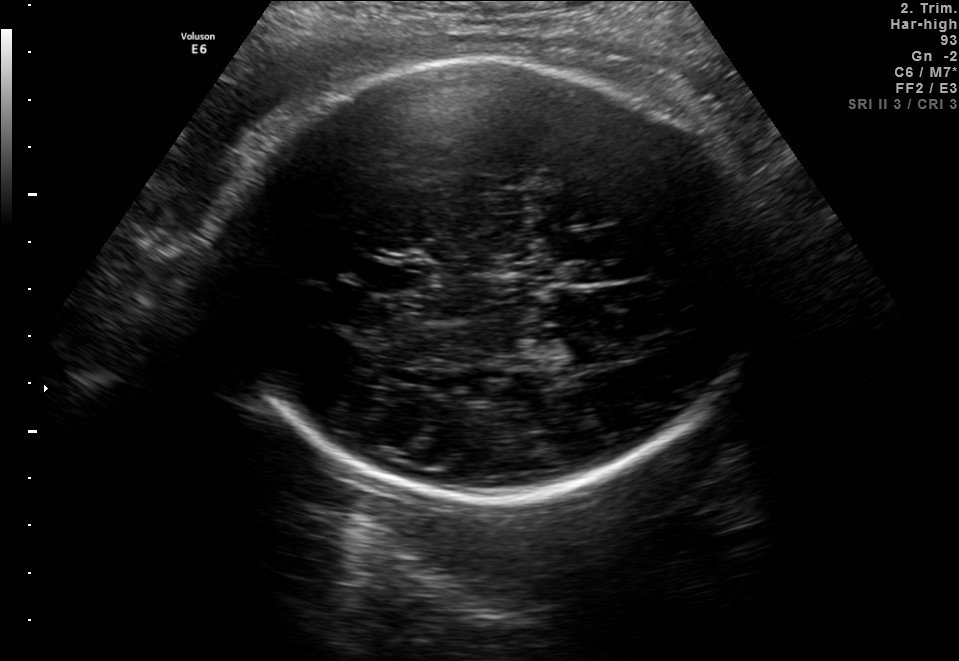
Fetal brain, trans-thalamic plane. Locate the fetal head.

Head: [215,58,758,491]